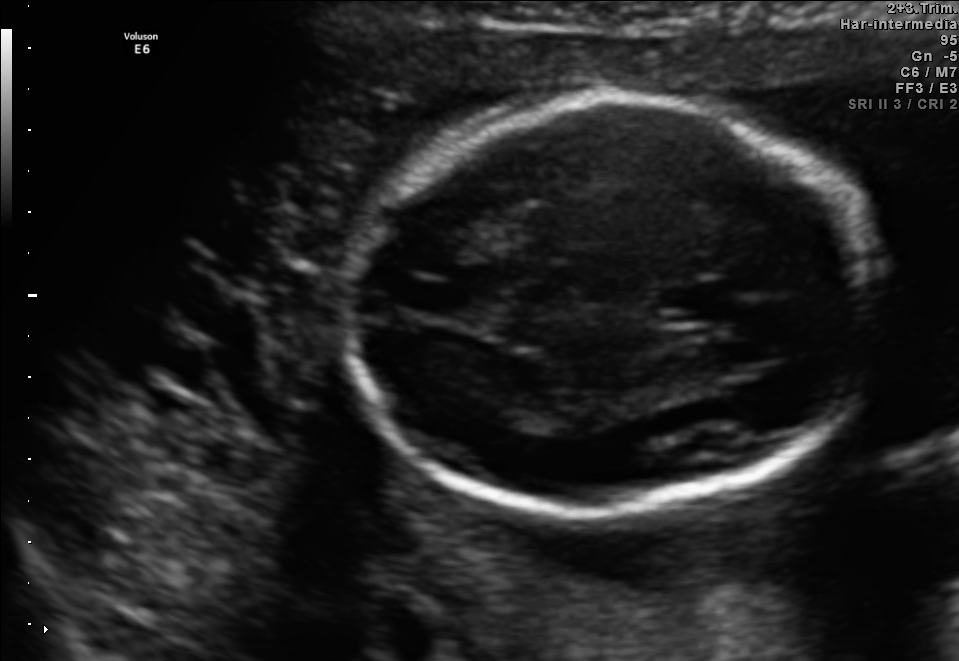
Fetal brain, trans-thalamic plane. Where is the fetal head?

Head bounding box: [345,100,880,509]